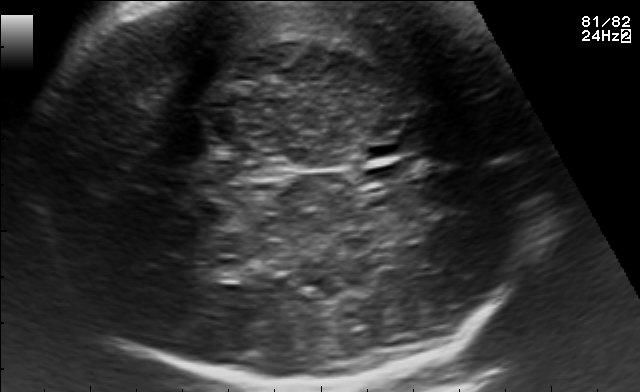
Identify the standard plane in this ultrasound image: fetal abdomen, fetal brain, fetal femur, fetal thorax, maternal cervix, or other. If it's fetal brain and one of the three standard brain planes (trans-thalamic, trans-cerebellum, trans-ventricular), name which.

Fetal brain (trans-thalamic plane)